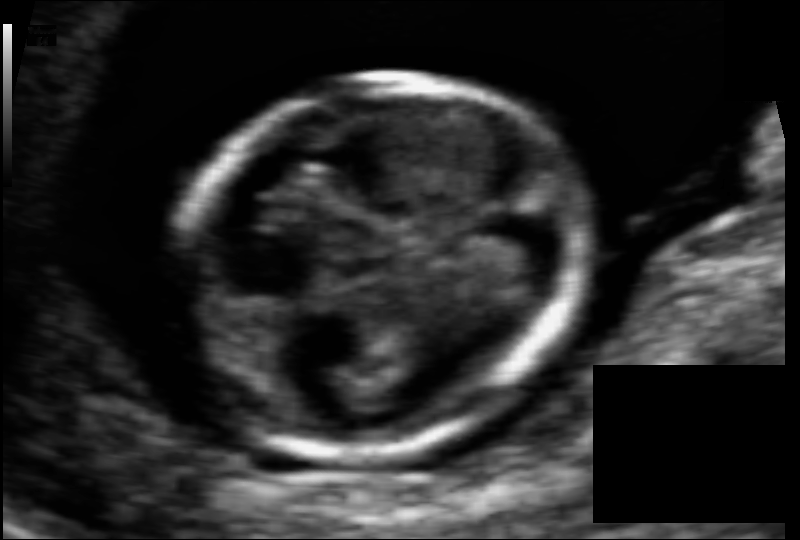
Fetal head ultrasound. Image width: 43.2 mm. Locate the fetal head.

Head: [173,74,583,458]